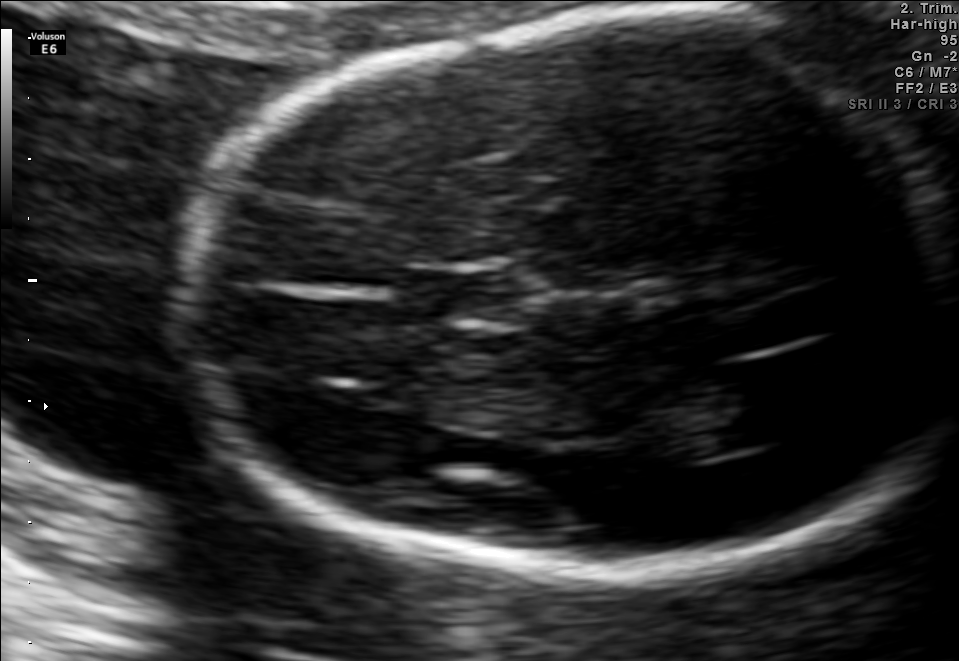
Classify this ultrasound image as one of these — fetal abdomen, fetal brain, fetal femur, fetal thorax, maternal cervix, or other. If it's fetal brain and one of the three standard brain planes (trans-thalamic, trans-cerebellum, trans-ventricular), name which.

Fetal brain (trans-thalamic plane)